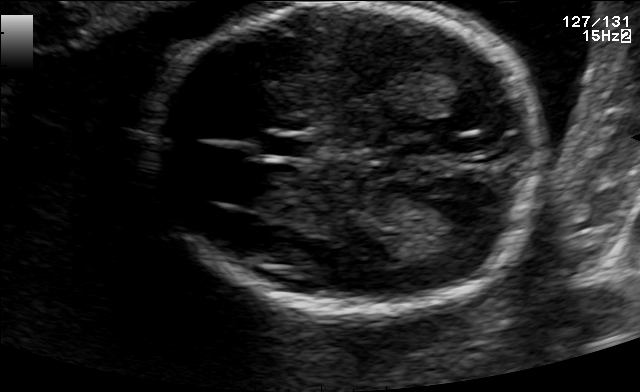
Identify the standard plane in this ultrasound image: fetal abdomen, fetal brain, fetal femur, fetal thorax, maternal cervix, or other. If it's fetal brain and one of the three standard brain planes (trans-thalamic, trans-cerebellum, trans-ventricular), name which.

Fetal brain (trans-thalamic plane)